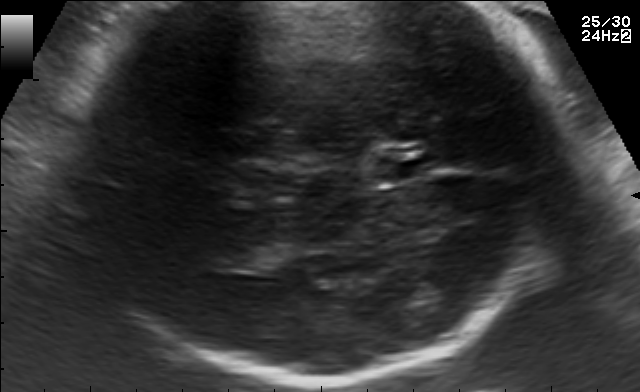
Fetal brain, trans-thalamic plane. Where is the cavum septum pellucidum?

CSP bounding box: [372,149,436,188]